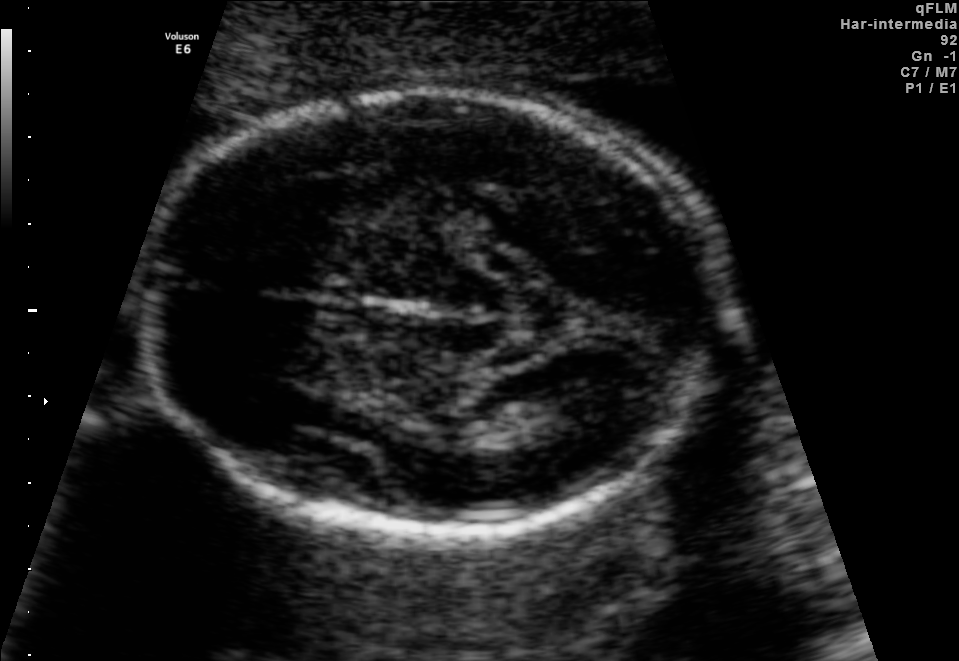
Which standard ultrasound plane is shown: fetal abdomen, fetal brain, fetal femur, fetal thorax, maternal cervix, or other? If it's fetal brain and one of the three standard brain planes (trans-thalamic, trans-cerebellum, trans-ventricular), name which.

Fetal brain (trans-thalamic plane)